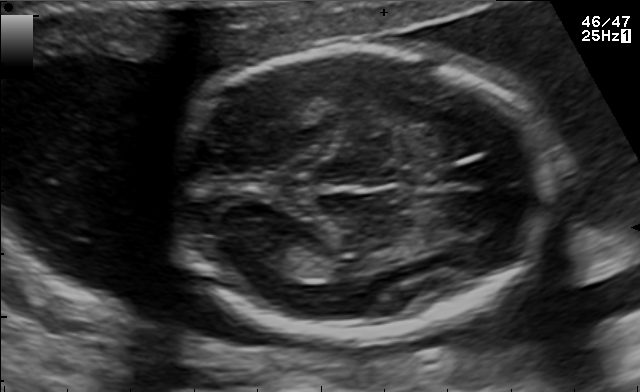
In this fetal brain, trans-thalamic plane, give the bounding box of the lateral ventricle.

[231,223,309,278]